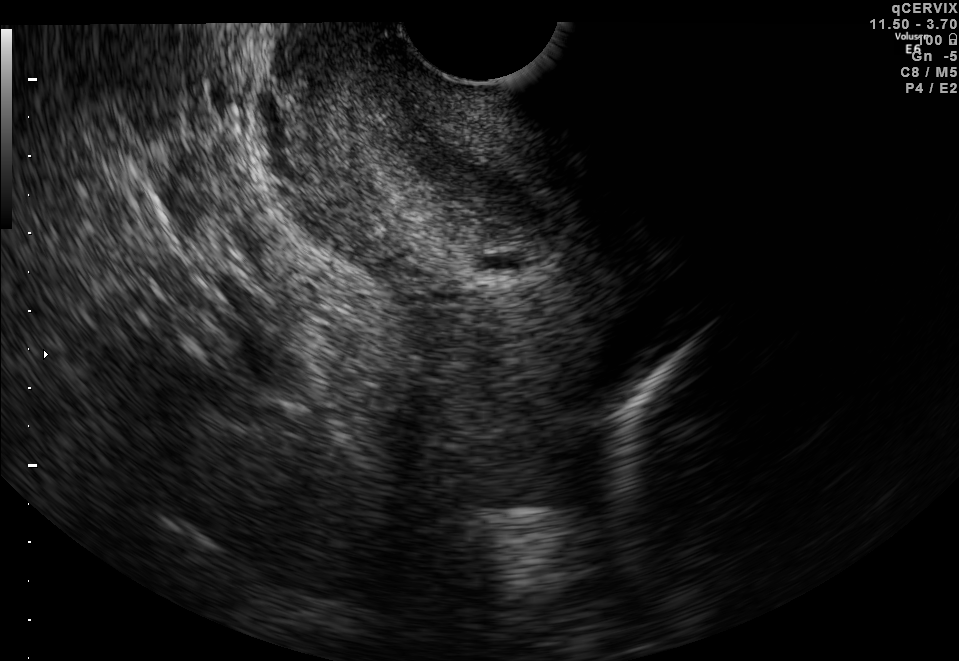
Classify this ultrasound image as one of these — fetal abdomen, fetal brain, fetal femur, fetal thorax, maternal cervix, or other. If it's fetal brain and one of the three standard brain planes (trans-thalamic, trans-cerebellum, trans-ventricular), name which.

Maternal cervix